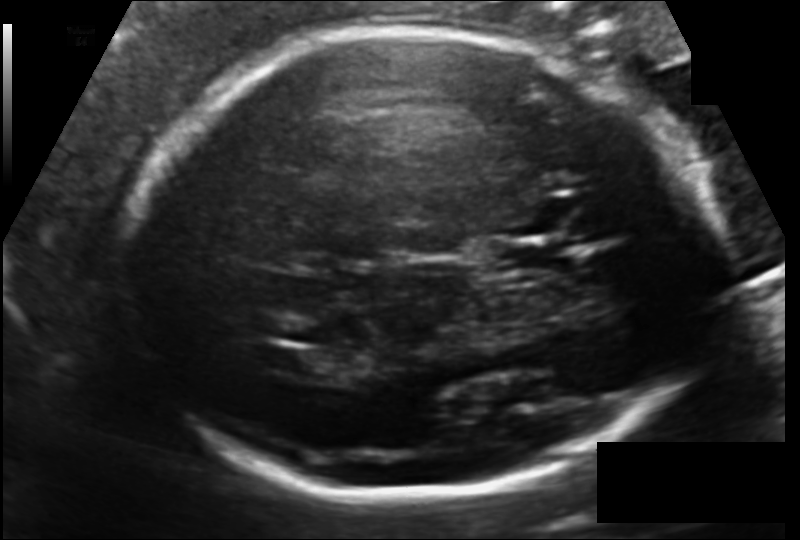
Fetal head ultrasound. Image width: 106.4 mm. Locate the fetal head and, if visible, the cavum septum pellucidum (CSP) and lateral ventricle (LV). Give bounding boxes as [x1,y1,x2,y2].

Head: [115,31,718,494]
CSP: [485,234,572,276]
Lateral ventricle: [264,346,327,379]